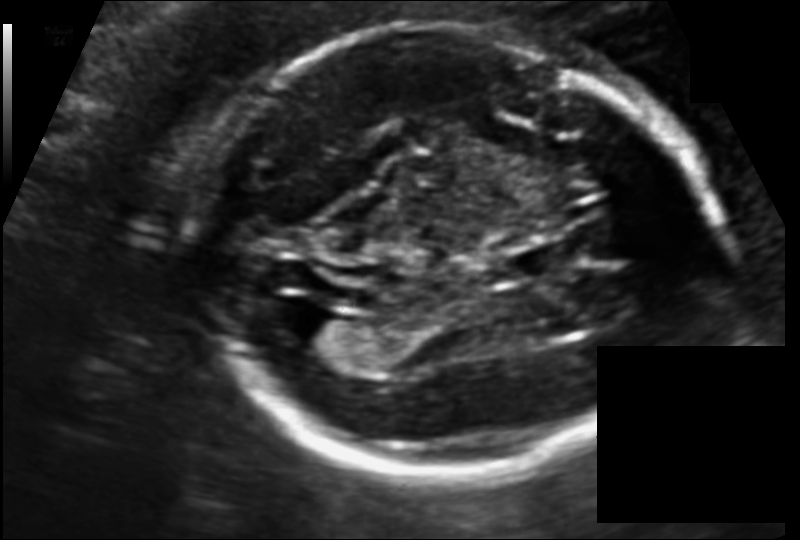
In this fetal head ultrasound, give the bounding box of the fetal head. Image width: 94.5 mm.

[192,20,705,475]